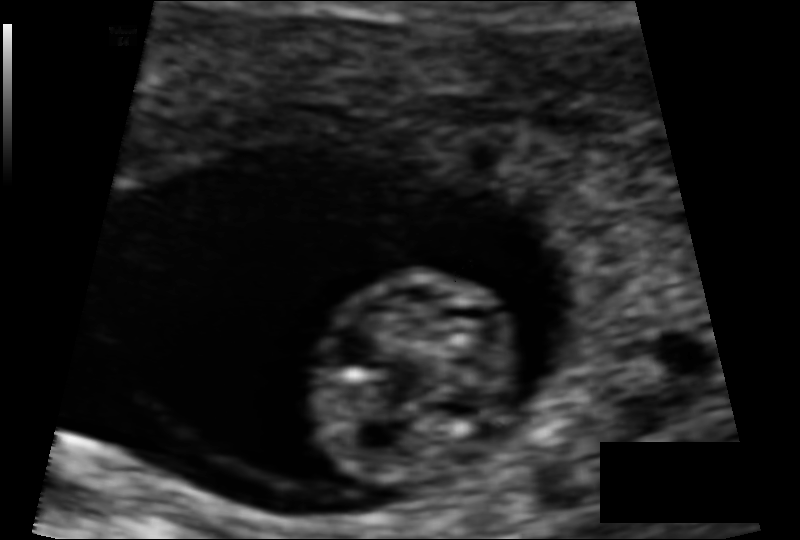
What is the fetal head circumference? Image width is 55.3 mm.

44.3 mm